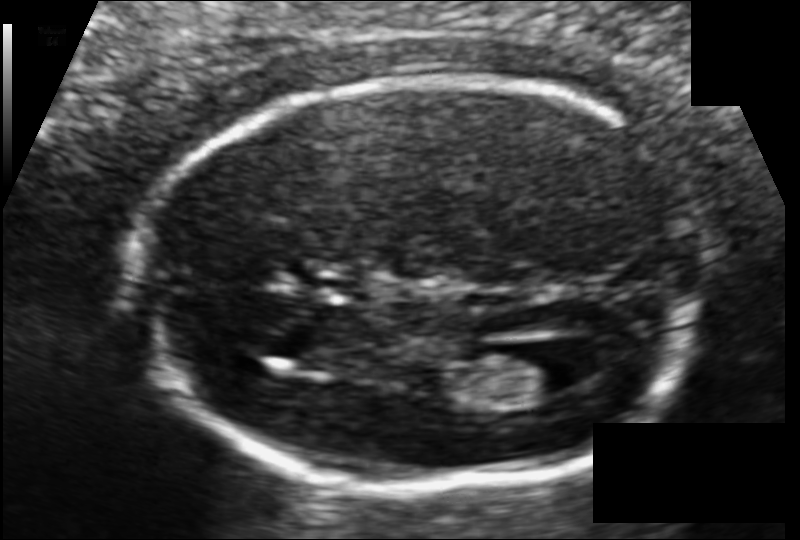
Fetal head ultrasound. Image width: 83.6 mm. Give [x1,y1,x2,y2] bounding boxes for each visible structure among: fetal head, CSP, LV.

Head: [136,79,702,492]
Lateral ventricle: [493,336,589,405]